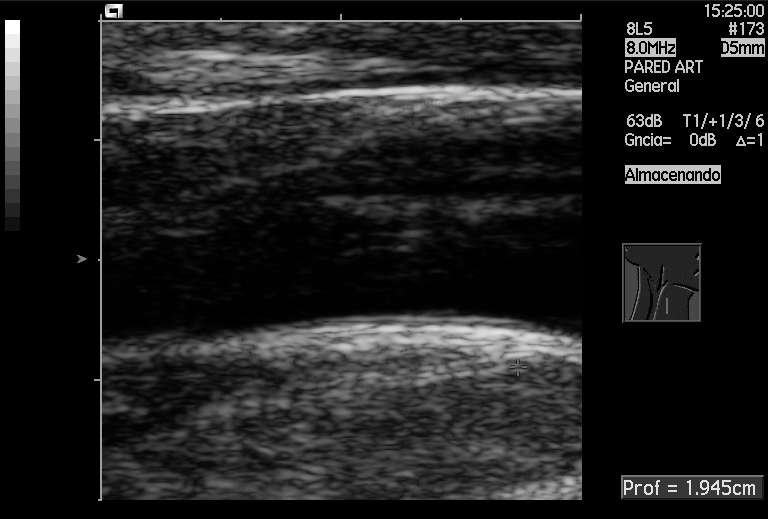
Which standard ultrasound plane is shown: fetal abdomen, fetal brain, fetal femur, fetal thorax, maternal cervix, or other? If it's fetal brain and one of the three standard brain planes (trans-thalamic, trans-cerebellum, trans-ventricular), name which.

Other